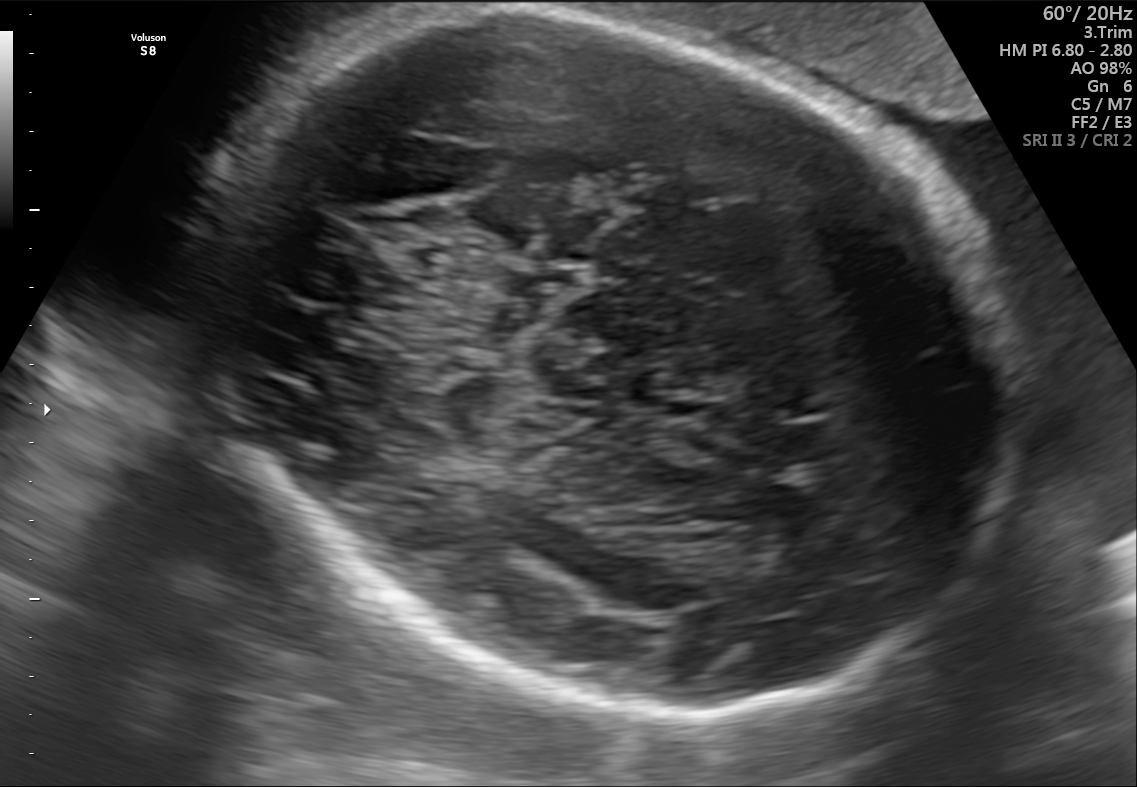
In this fetal brain, trans-thalamic plane, give bounding boxes for the head outline, cavum septum pellucidum (CSP), and lateral ventricle (LV), where visible.

Head: [165,8,1020,726]